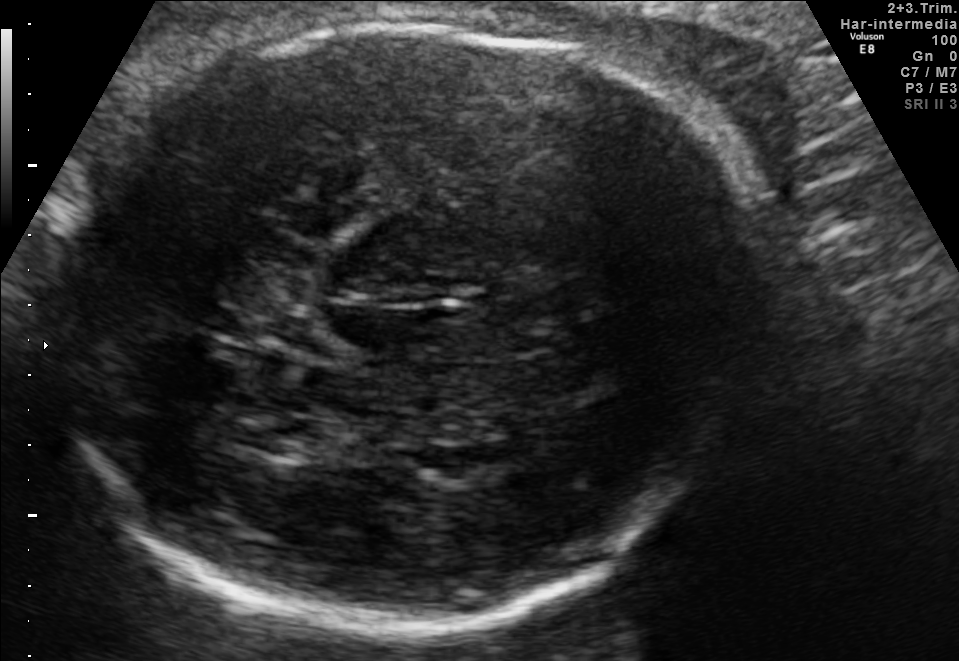
Fetal brain, trans-thalamic plane. Locate the lateral ventricle.

Lateral ventricle: [238,404,327,464]